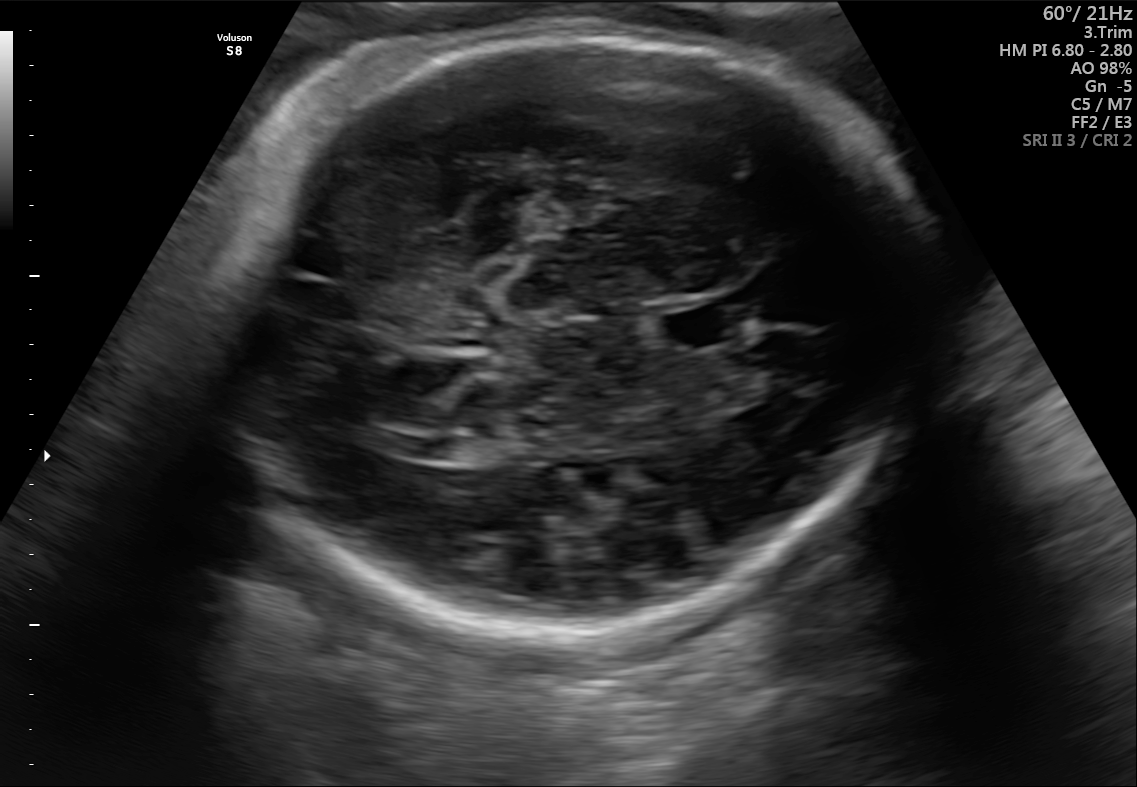
Fetal brain, trans-thalamic plane. Locate the fetal head and, if visible, the cavum septum pellucidum (CSP) and lateral ventricle (LV). Give bounding boxes as [x1,y1,x2,y2].

Head: [206,29,931,623]
CSP: [654,294,751,359]
Lateral ventricle: [417,437,489,461]